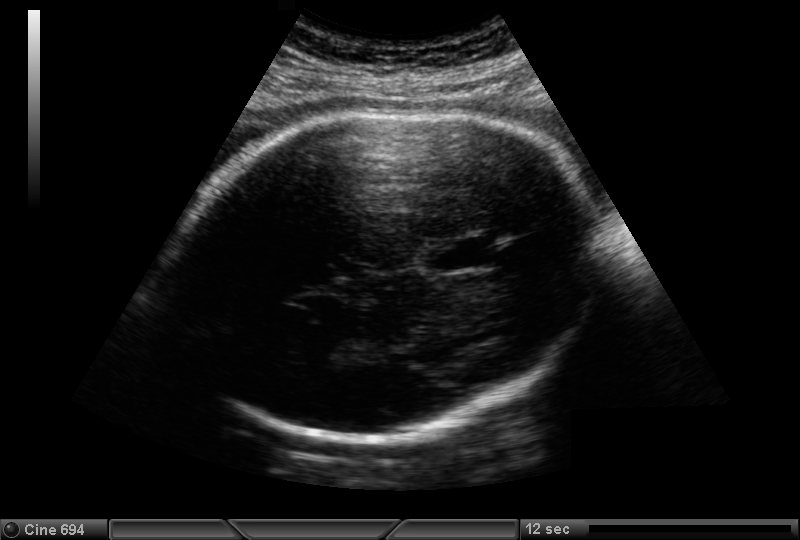
Fetal head ultrasound. Image width: 176.7 mm. Give [x1,y1,x2,y2] bounding boxes for each visible structure among: fetal head, CSP, LV.

Head: [174,110,600,438]
CSP: [422,231,496,279]